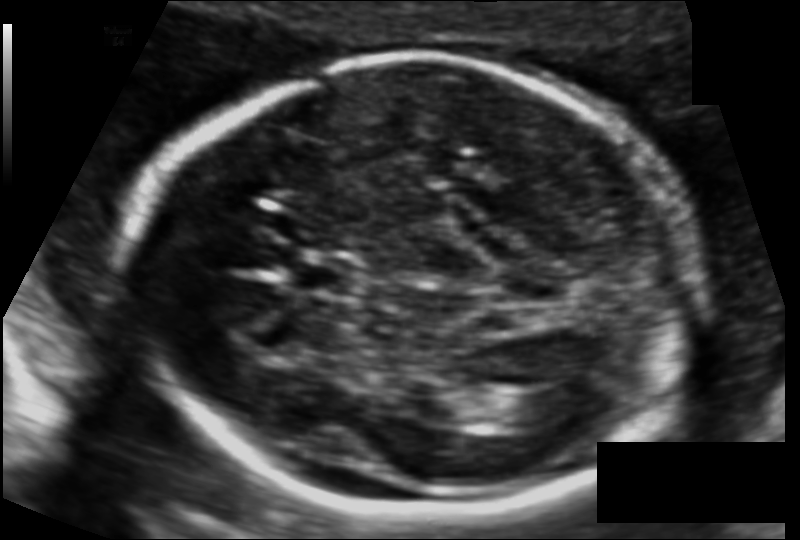
Fetal head ultrasound. Image width: 89.5 mm. Give [x1,y1,x2,y2] bounding boxes for each visible structure among: fetal head, CSP, LV.

Head: [128,59,702,512]
CSP: [284,252,352,297]
Lateral ventricle: [523,378,591,425]